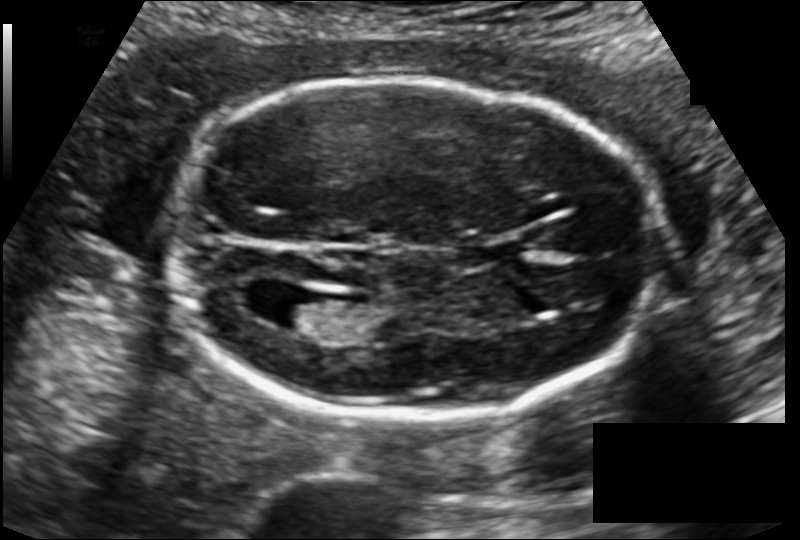
Fetal head ultrasound. Image width: 103.4 mm. Locate the lateral ventricle.

Lateral ventricle: [262,285,334,337]